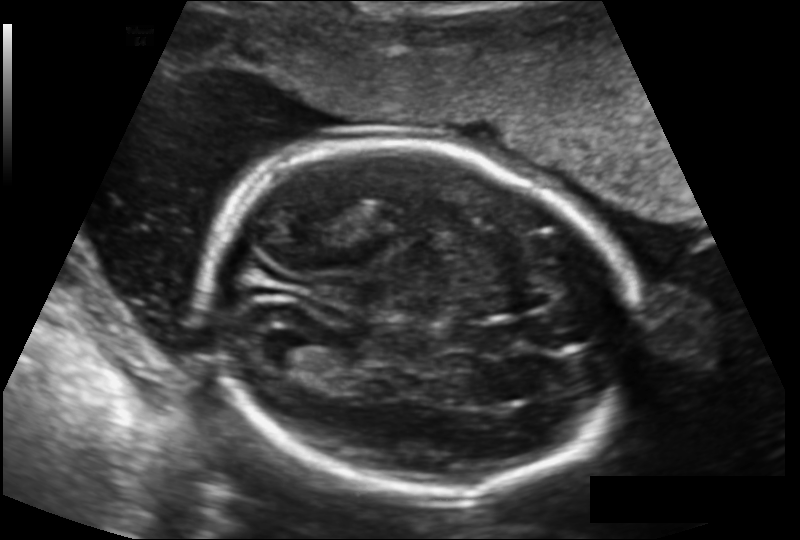
In this fetal head ultrasound, give the bounding box of the lateral ventricle. Image width: 114.2 mm.

[260,324,332,383]